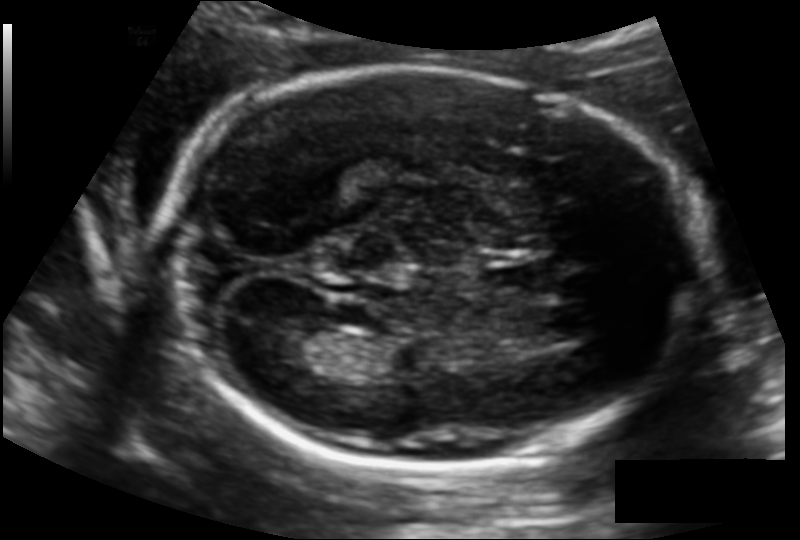
Fetal head ultrasound. Image width: 103.6 mm. Locate the lateral ventricle.

Lateral ventricle: [271,325,338,371]